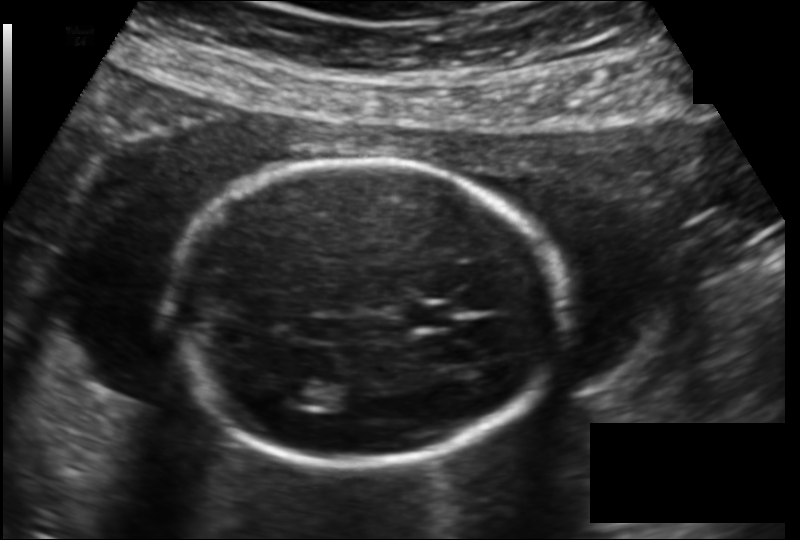
Measure the fetal head circumference shown in this ultrasound image. Image width: 119.1 mm.

Head circumference: 171.3 mm.